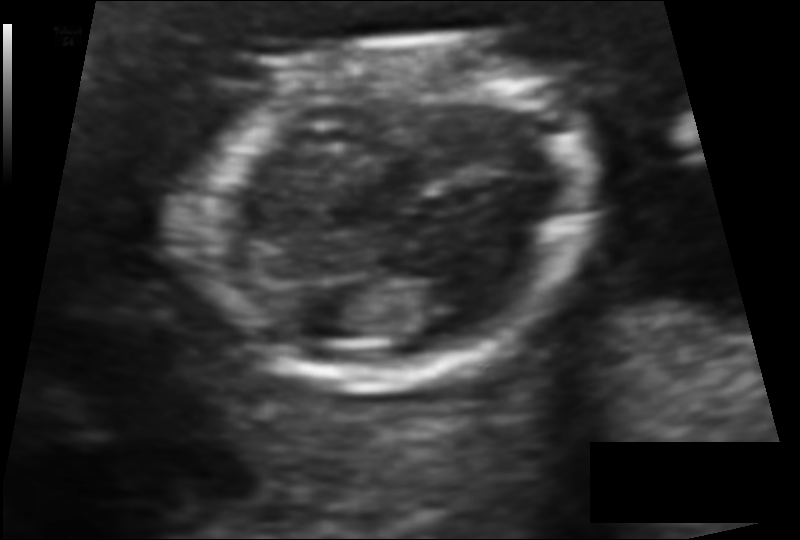
What is the fetal head circumference? Image width is 72.9 mm.

108.2 mm